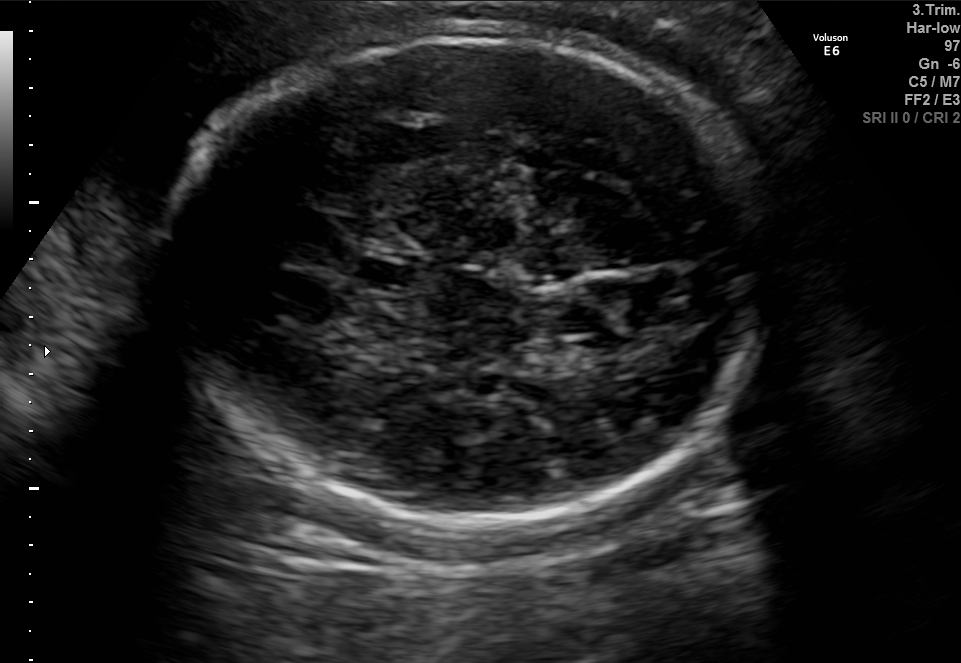
In this fetal brain, trans-thalamic plane, give bounding boxes for the head outline, cavum septum pellucidum (CSP), and lateral ventricle (LV), where visible.

Head: [165,32,780,533]
CSP: [353,257,415,288]